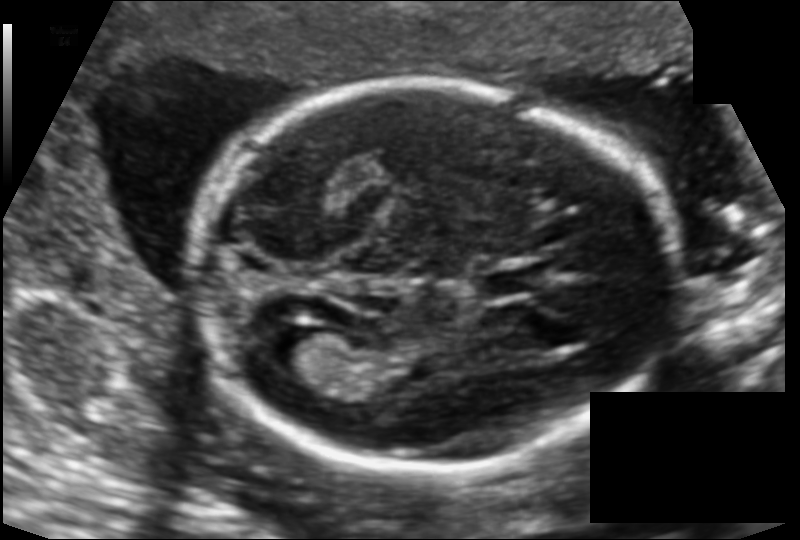
Fetal head ultrasound. Image width: 98.8 mm. Give [x1,y1,x2,y2] bounding boxes for each visible structure among: fetal head, CSP, LV.

Head: [192,83,678,469]
CSP: [483,263,543,300]
Lateral ventricle: [255,312,344,387]